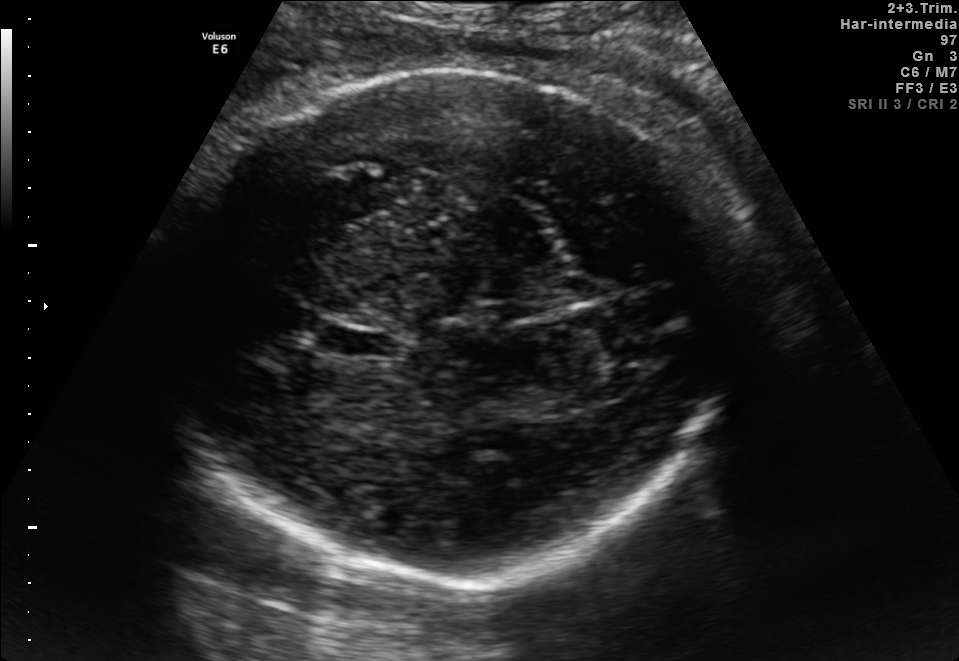
Fetal brain, trans-thalamic plane. Locate the fetal head.

Head: [163,66,738,581]